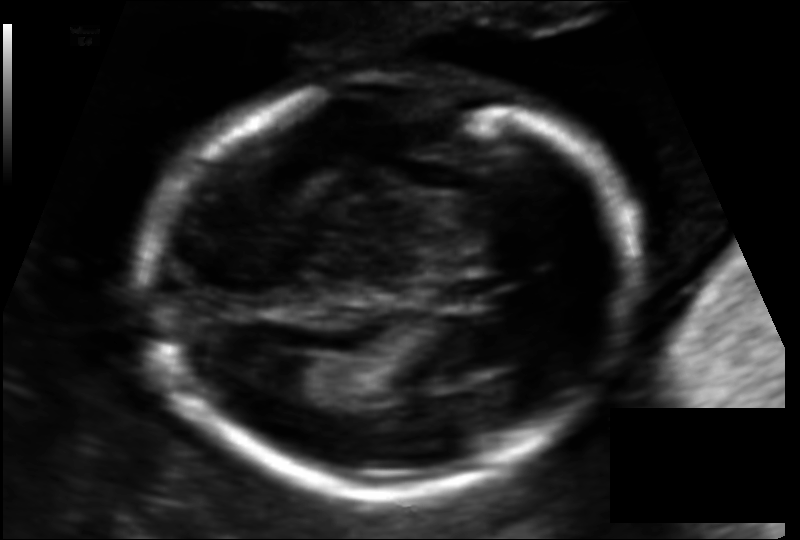
Fetal head ultrasound. Image width: 92.3 mm. Locate the fetal head and, if visible, the cavum septum pellucidum (CSP) and lateral ventricle (LV). Give bounding boxes as [x1,y1,x2,y2].

Head: [143,76,635,490]
CSP: [430,272,504,314]
Lateral ventricle: [255,352,339,403]